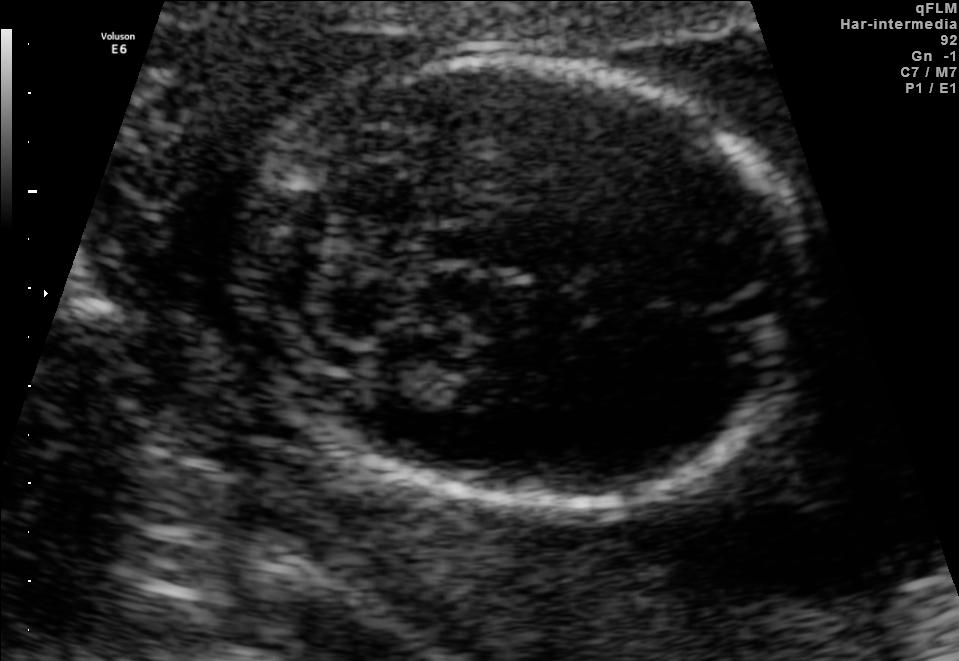
Fetal brain, trans-cerebellum plane. Where is the fetal head?

Head bounding box: [245,58,810,511]